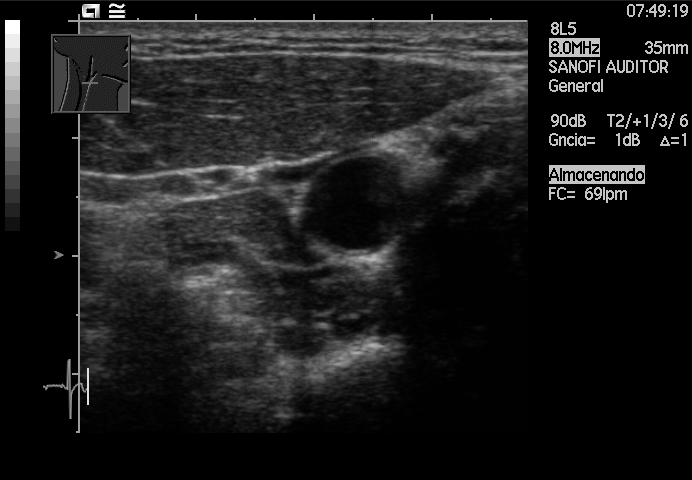
Identify the standard plane in this ultrasound image: fetal abdomen, fetal brain, fetal femur, fetal thorax, maternal cervix, or other. If it's fetal brain and one of the three standard brain planes (trans-thalamic, trans-cerebellum, trans-ventricular), name which.

Other